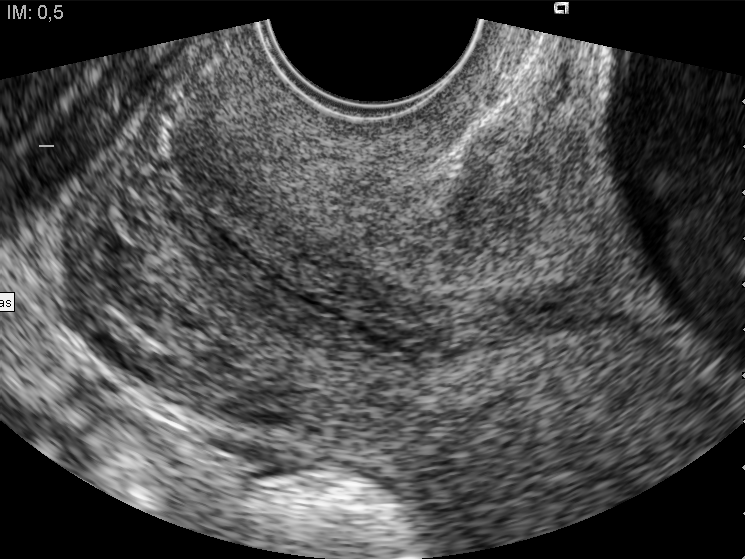
Which standard ultrasound plane is shown: fetal abdomen, fetal brain, fetal femur, fetal thorax, maternal cervix, or other? If it's fetal brain and one of the three standard brain planes (trans-thalamic, trans-cerebellum, trans-ventricular), name which.

Maternal cervix